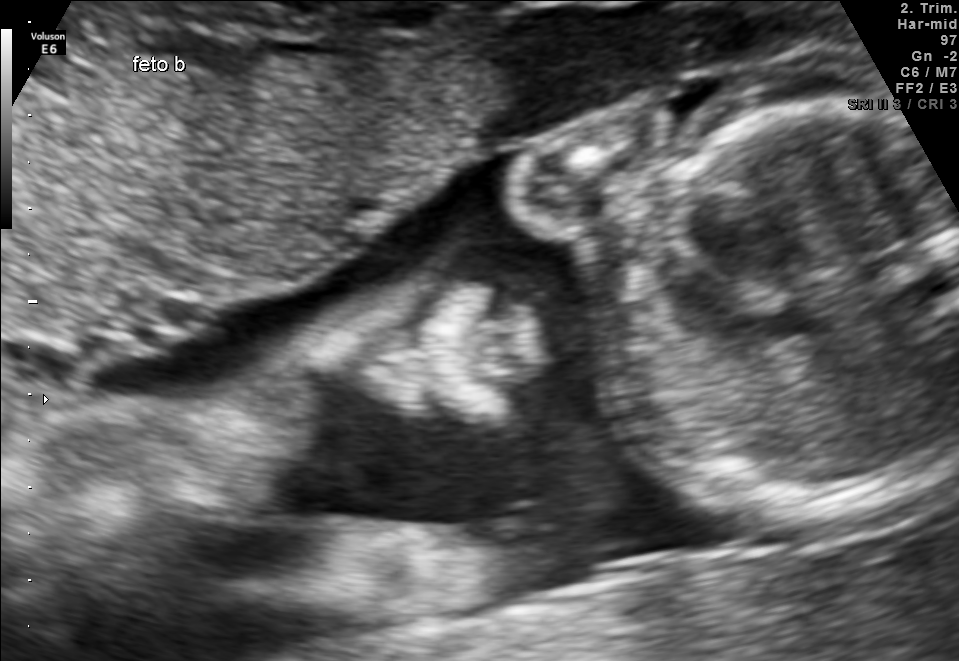
Identify the standard plane in this ultrasound image: fetal abdomen, fetal brain, fetal femur, fetal thorax, maternal cervix, or other. If it's fetal brain and one of the three standard brain planes (trans-thalamic, trans-cerebellum, trans-ventricular), name which.

Other